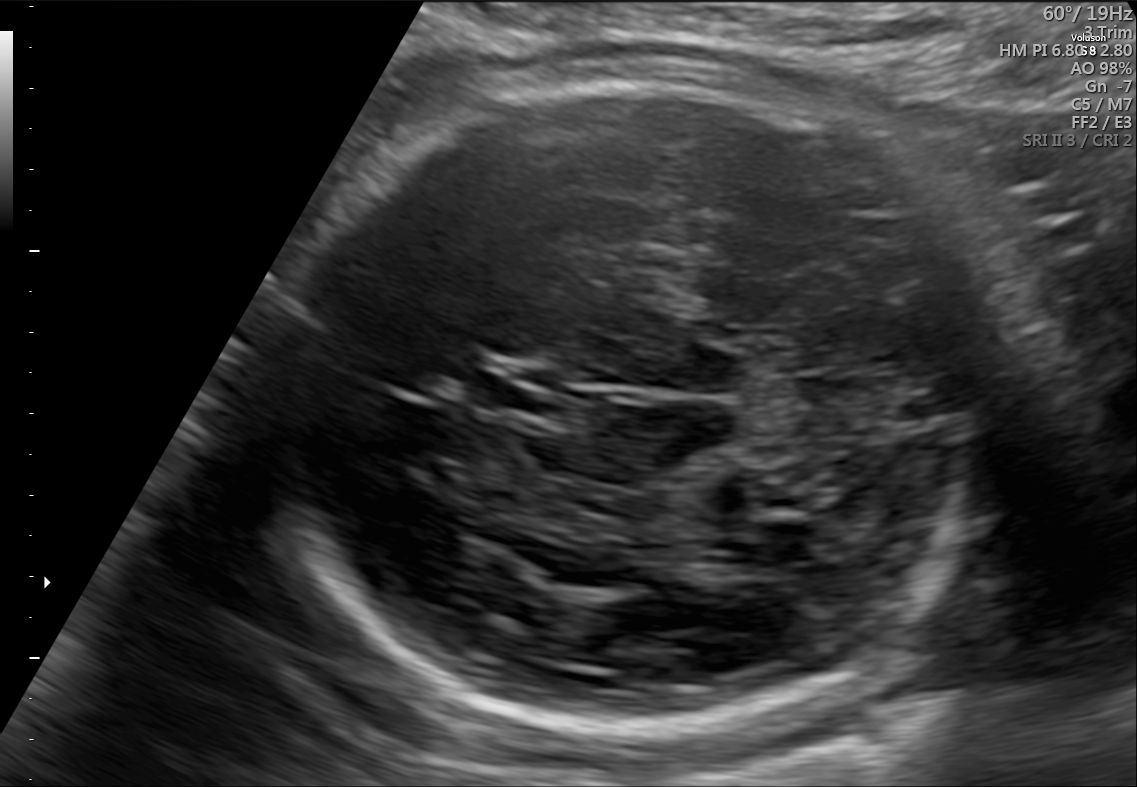
In this fetal brain, trans-cerebellum plane, give the bounding box of the fetal head.

[268,74,983,727]